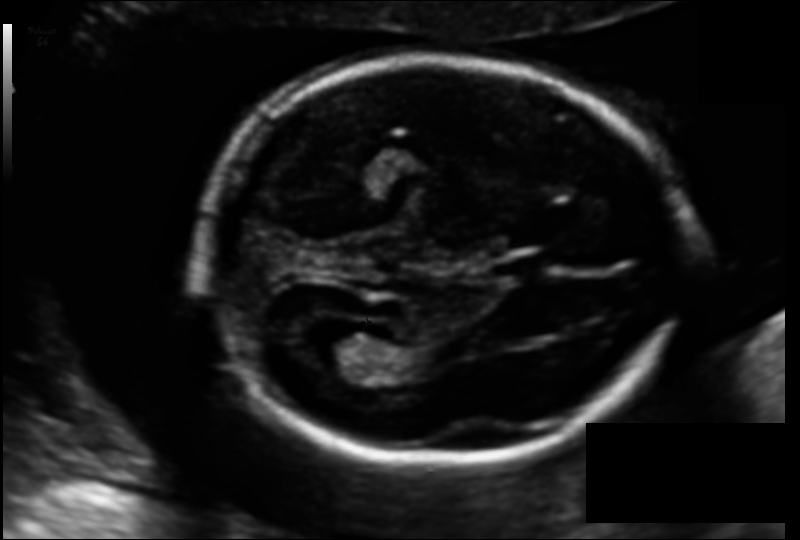
Fetal head ultrasound. Image width: 97.9 mm. Locate the fetal head and, if visible, the cavum septum pellucidum (CSP) and lateral ventricle (LV). Give bounding boxes as [x1,y1,x2,y2].

Head: [198,60,687,464]
CSP: [492,251,548,286]
Lateral ventricle: [297,313,386,386]